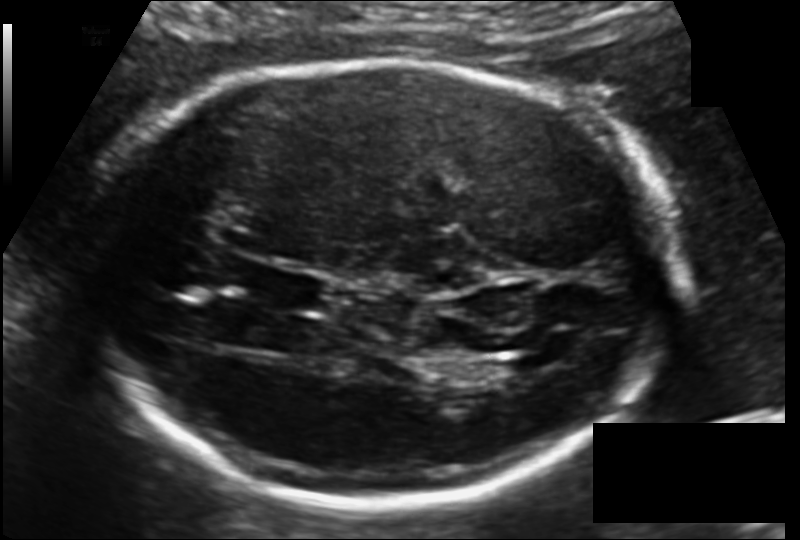
In this fetal head ultrasound, give the bounding box of the fetal head. Image width: 107.8 mm.

[84,59,674,511]